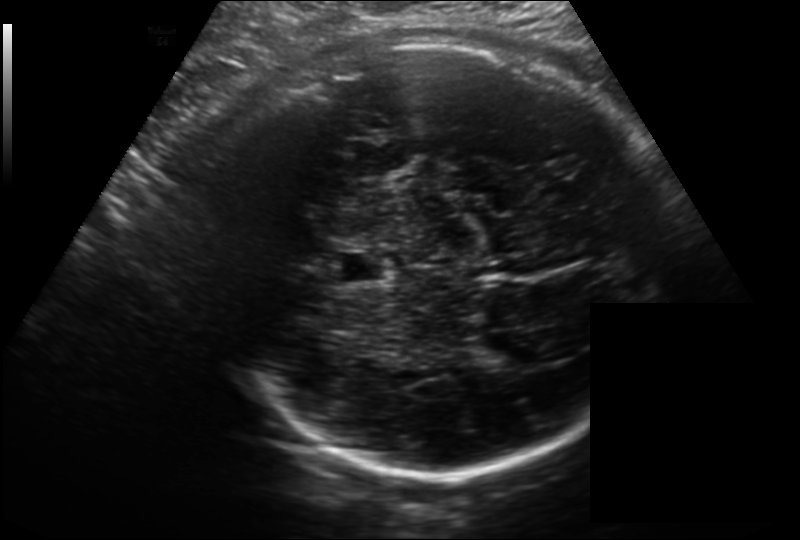
Fetal head ultrasound. Image width: 171.5 mm. Locate the lateral ventricle.

Lateral ventricle: [473,332,535,371]